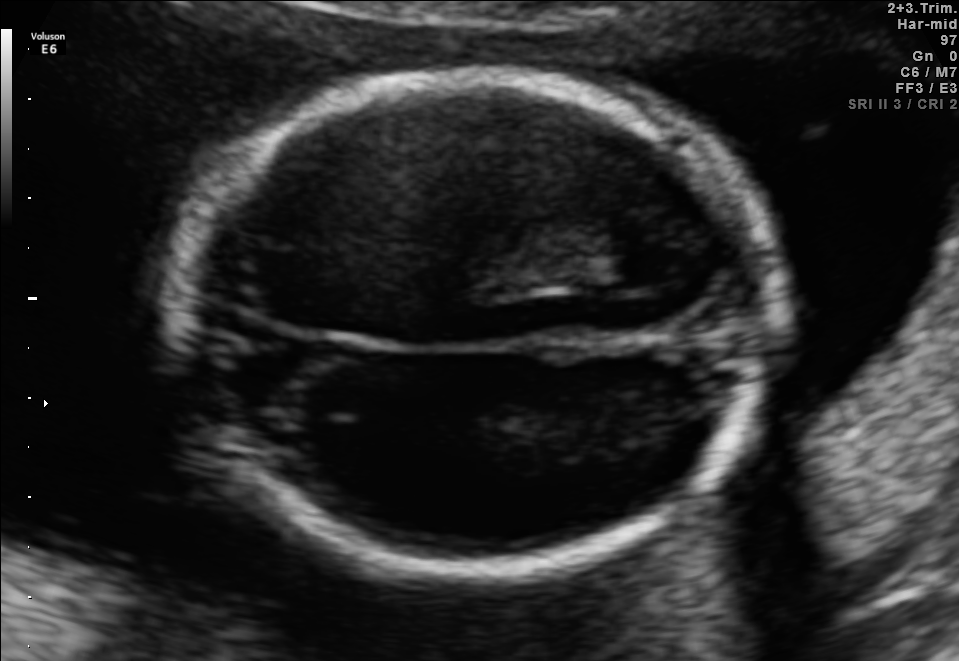
Fetal brain, trans-thalamic plane. Locate the fetal head and, if visible, the cavum septum pellucidum (CSP) and lateral ventricle (LV). Give bounding boxes as [x1,y1,x2,y2].

Head: [172,76,777,569]